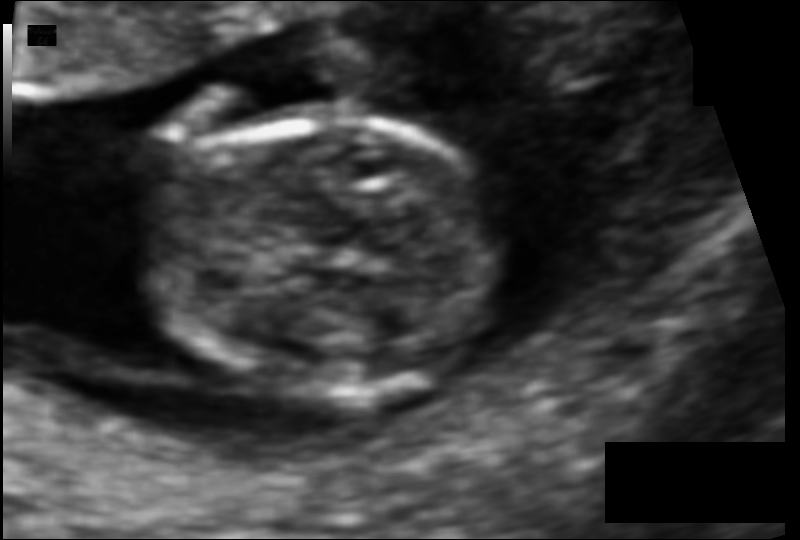
Fetal head ultrasound. Image width: 58.2 mm. Where is the fetal head?

Head bounding box: [146,120,509,400]